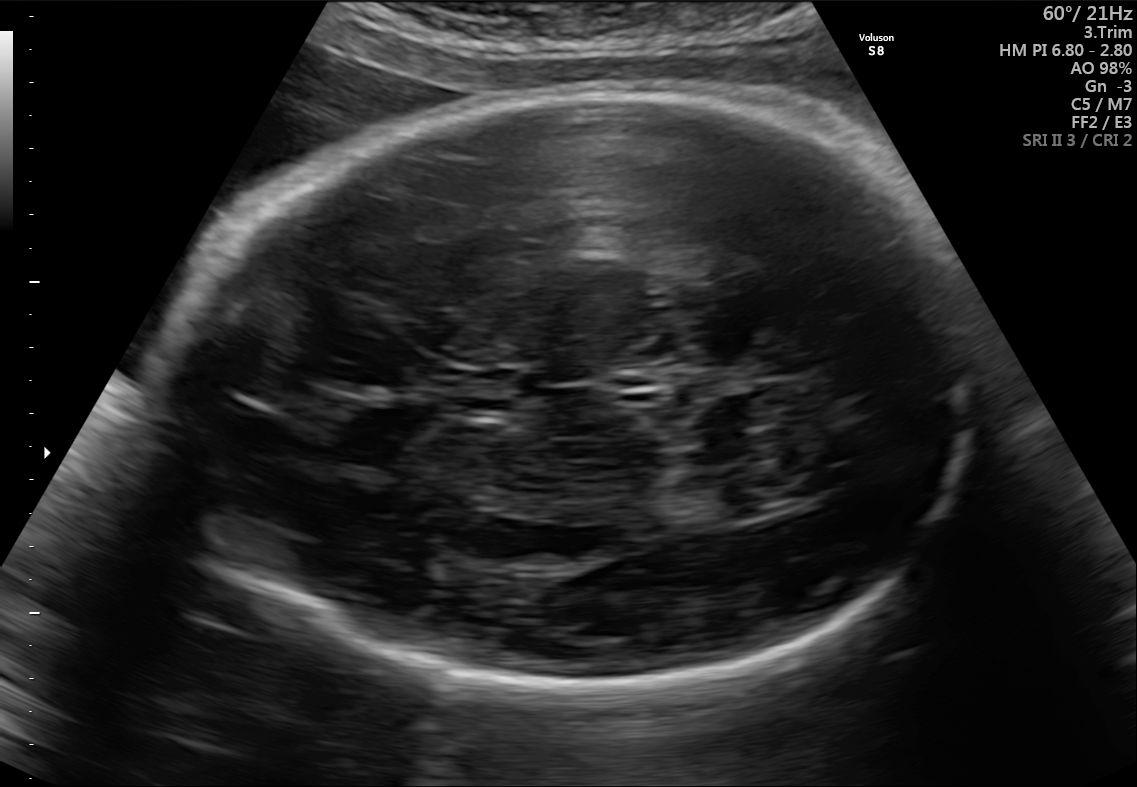
In this fetal brain, trans-thalamic plane, give the bounding box of the fetal head.

[161,94,978,705]